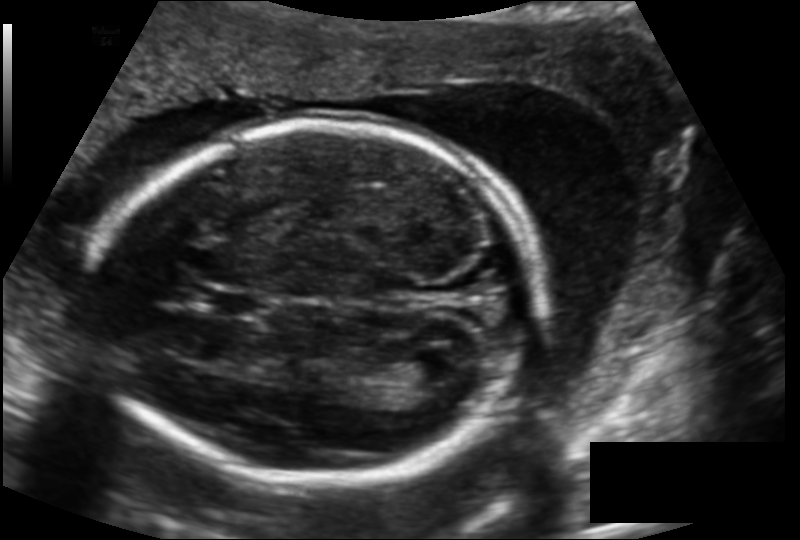
Fetal head ultrasound. Image width: 114.6 mm. Locate the fetal head and, if visible, the cavum septum pellucidum (CSP) and lateral ventricle (LV). Give bounding boxes as [x1,y1,x2,y2].

Head: [93,122,535,485]
CSP: [203,287,266,319]
Lateral ventricle: [389,341,460,397]